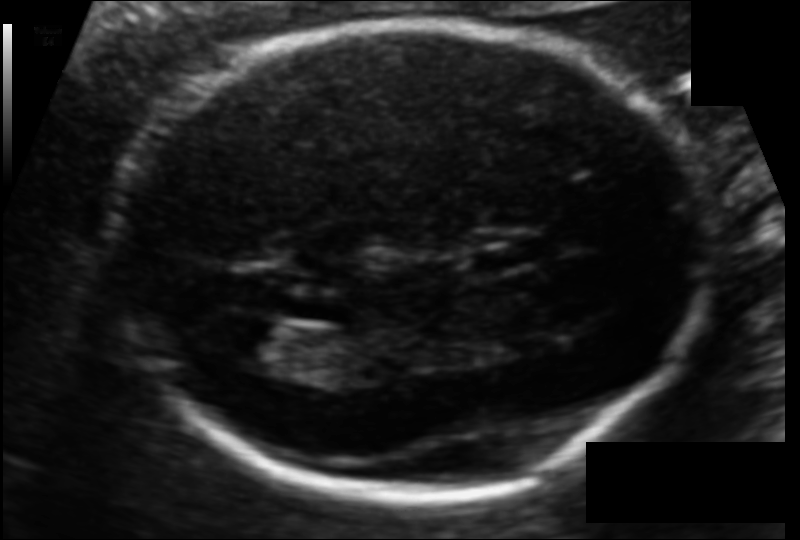
Estimate the fetal head circumference from this 2D ultrasound. Image width: 85.1 mm.

Head circumference: 182.9 mm.